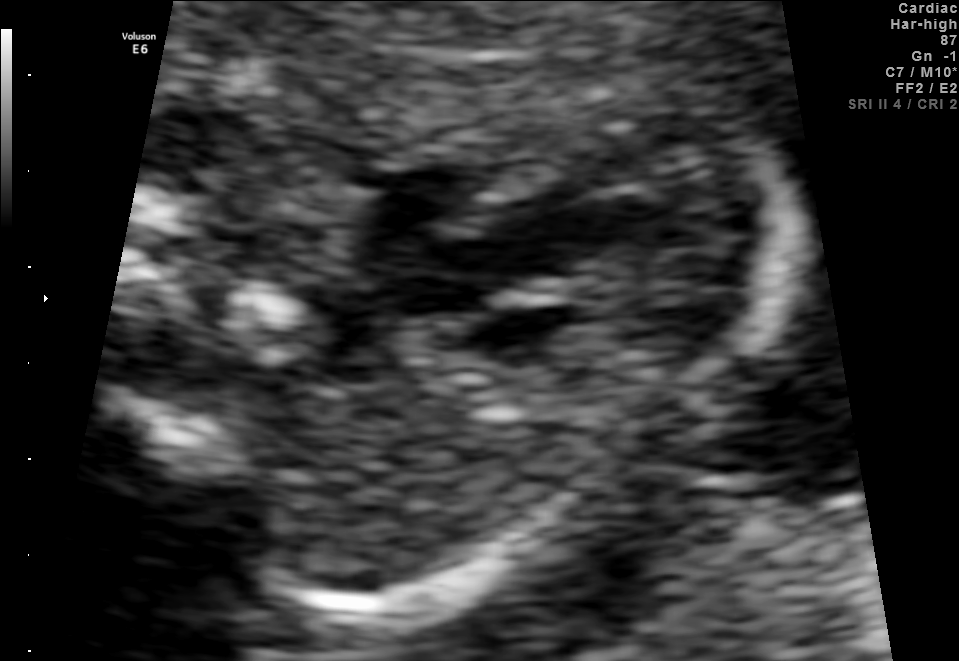
Identify the standard plane in this ultrasound image: fetal abdomen, fetal brain, fetal femur, fetal thorax, maternal cervix, or other. If it's fetal brain and one of the three standard brain planes (trans-thalamic, trans-cerebellum, trans-ventricular), name which.

Fetal thorax